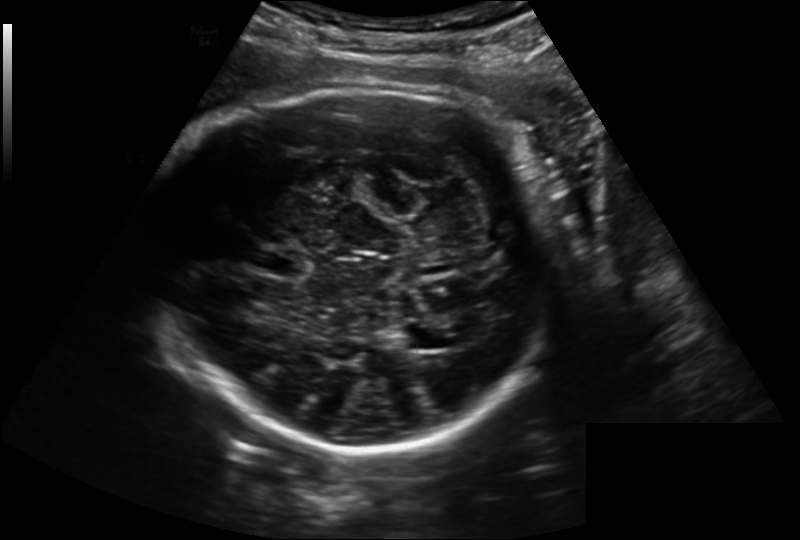
Fetal head ultrasound. Image width: 177.2 mm. Where is the fetal head?

Head bounding box: [148,80,554,447]